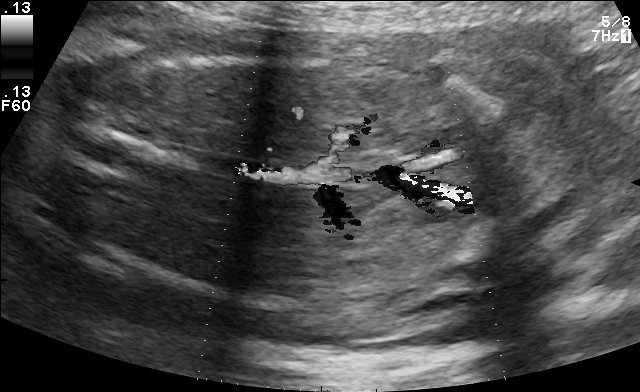
Identify the standard plane in this ultrasound image: fetal abdomen, fetal brain, fetal femur, fetal thorax, maternal cervix, or other. If it's fetal brain and one of the three standard brain planes (trans-thalamic, trans-cerebellum, trans-ventricular), name which.

Other